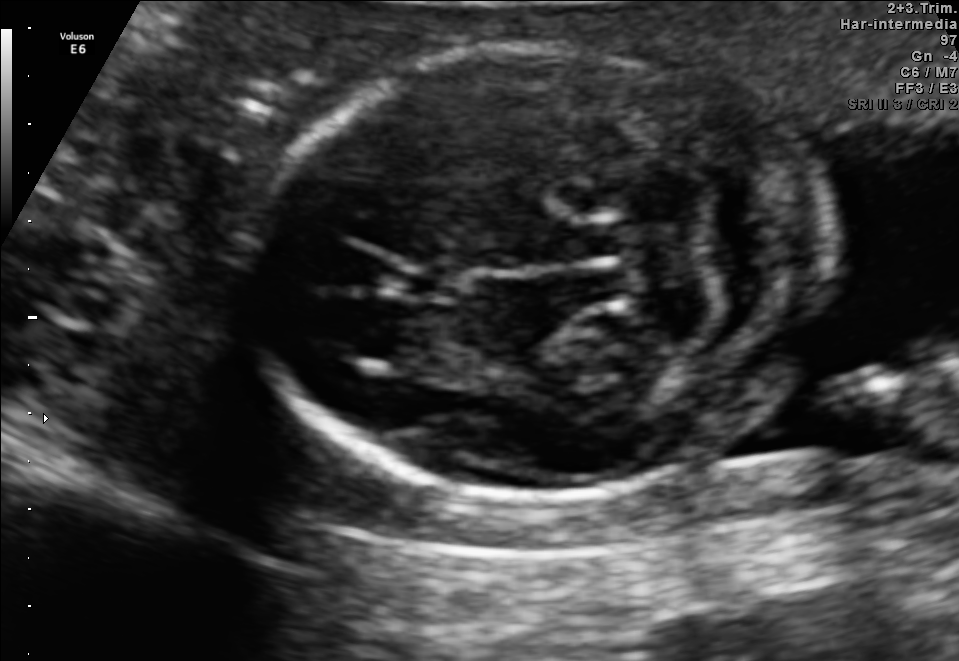
In this fetal brain, trans-cerebellum plane, give the bounding box of the fetal head.

[252,46,825,497]